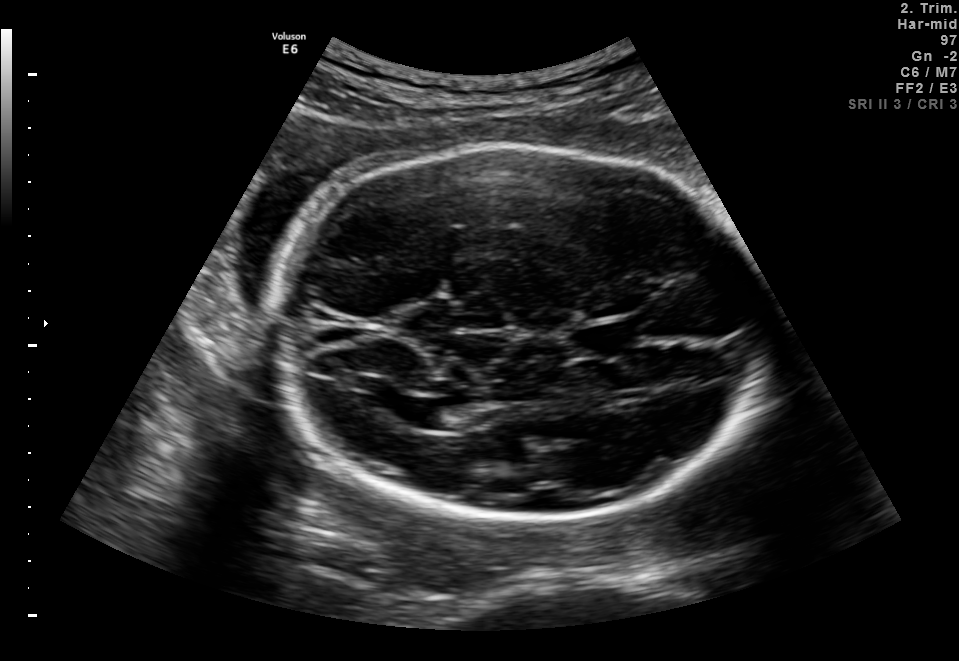
Fetal brain, trans-ventricular plane. Locate the fetal head and, if visible, the cavum septum pellucidum (CSP) and lateral ventricle (LV). Give bounding boxes as [x1,y1,x2,y2].

Head: [268,142,773,529]
Lateral ventricle: [391,395,442,430]